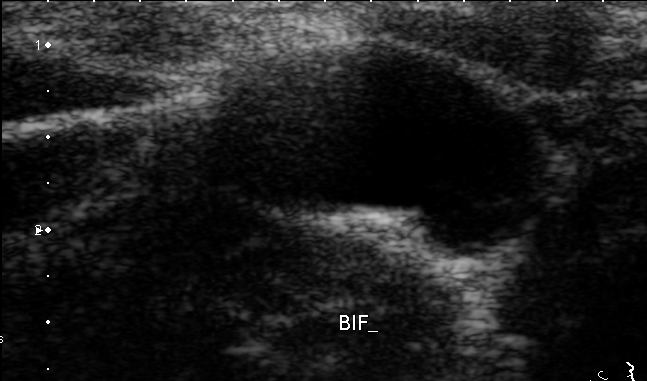
Which standard ultrasound plane is shown: fetal abdomen, fetal brain, fetal femur, fetal thorax, maternal cervix, or other? If it's fetal brain and one of the three standard brain planes (trans-thalamic, trans-cerebellum, trans-ventricular), name which.

Other